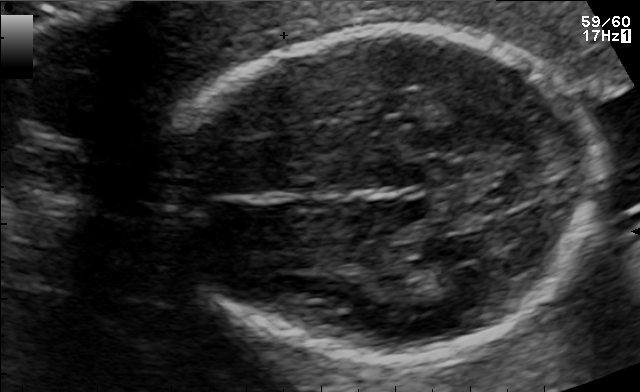
Fetal brain, trans-thalamic plane. Locate the fetal head.

Head: [169,27,599,362]